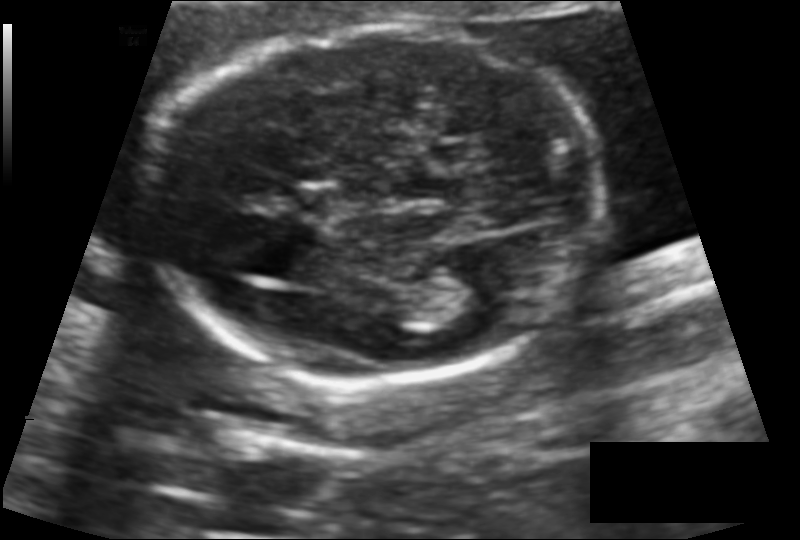
What is the fetal head circumference? Image width is 94.4 mm.

156.9 mm